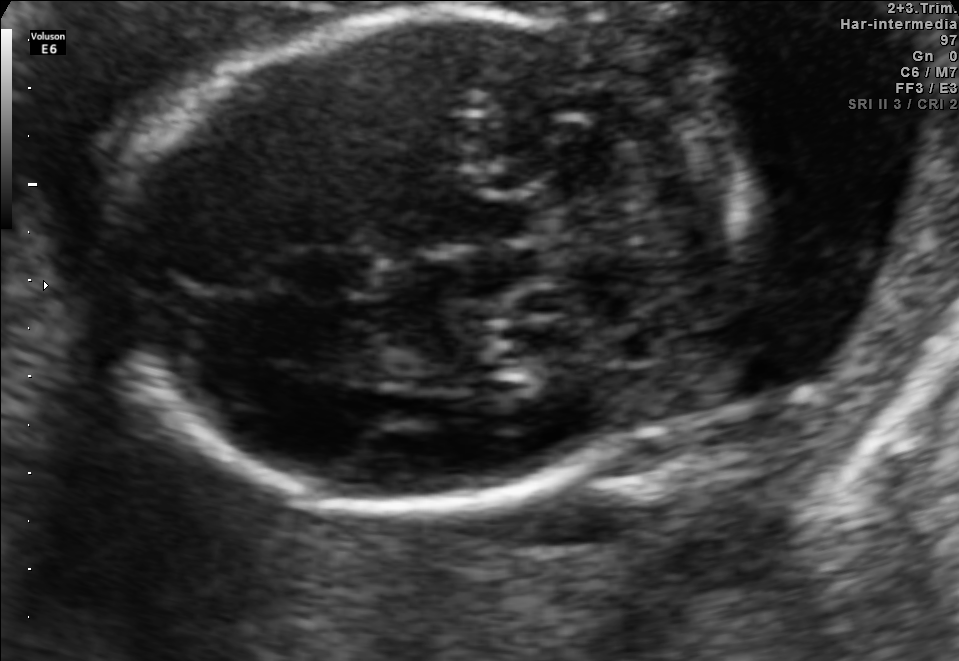
In this fetal brain, trans-cerebellum plane, give the bounding box of the cavum septum pellucidum.

[289,245,380,300]